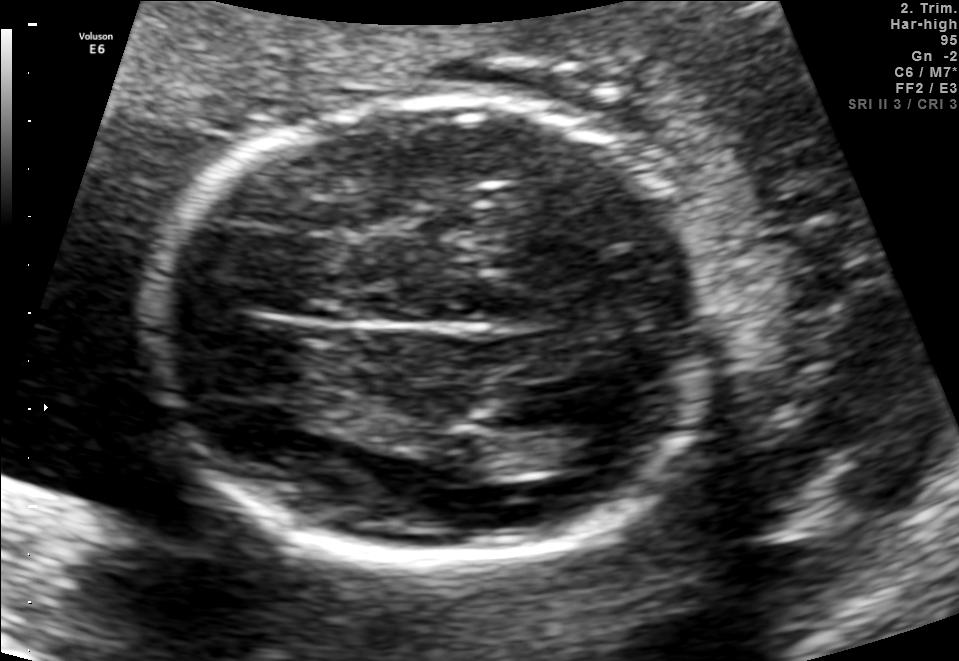
Fetal brain, trans-thalamic plane. Where is the lateral ventricle?

Lateral ventricle bounding box: [539,421,636,477]